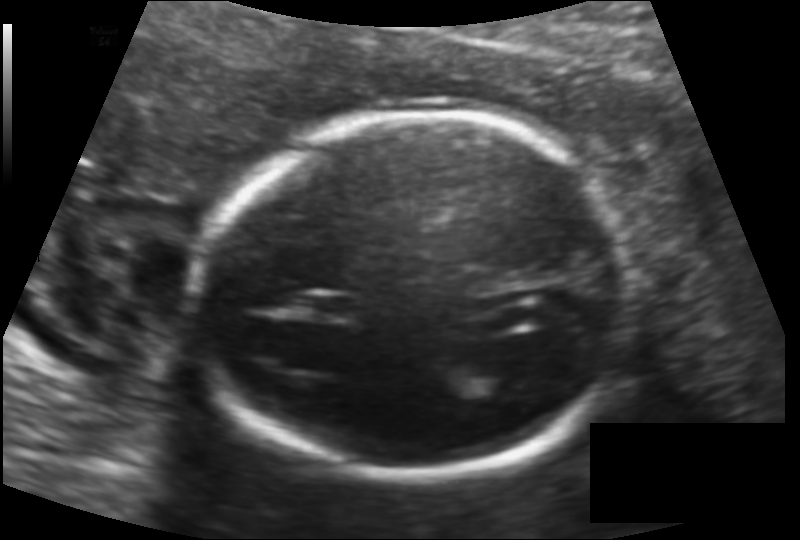
In this fetal head ultrasound, give the bounding box of the fetal head. Image width: 104.4 mm.

[198,115,631,474]